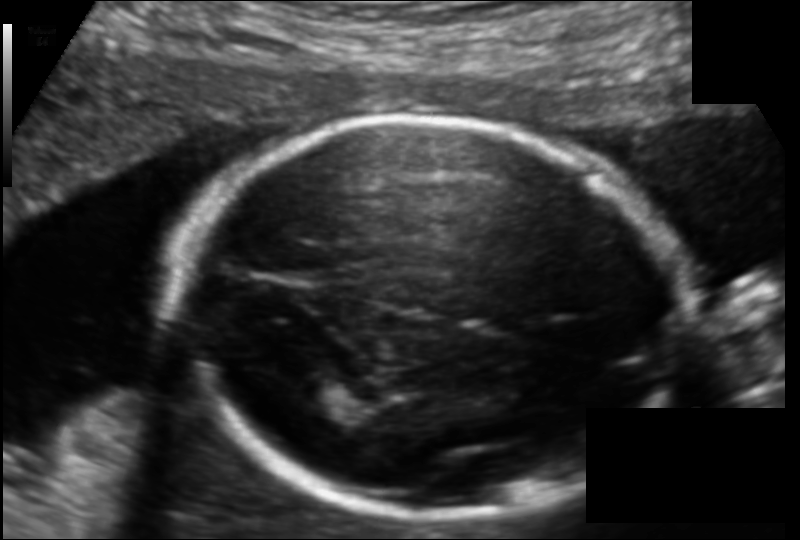
From this fetal ultrasound, estimate the head circumference (image width 96.3 mm).

Head circumference: 172.9 mm.